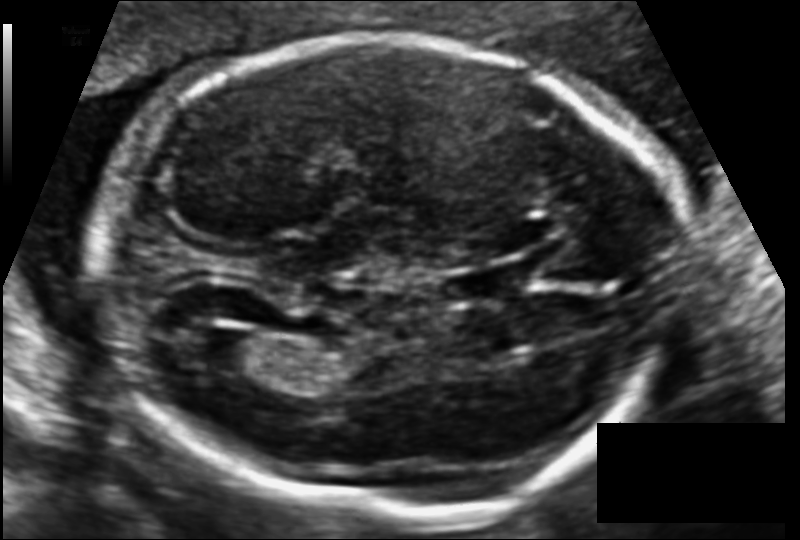
Estimate the fetal head circumference from this 2D ultrasound. Image width: 92.7 mm.

Head circumference: 196.9 mm.